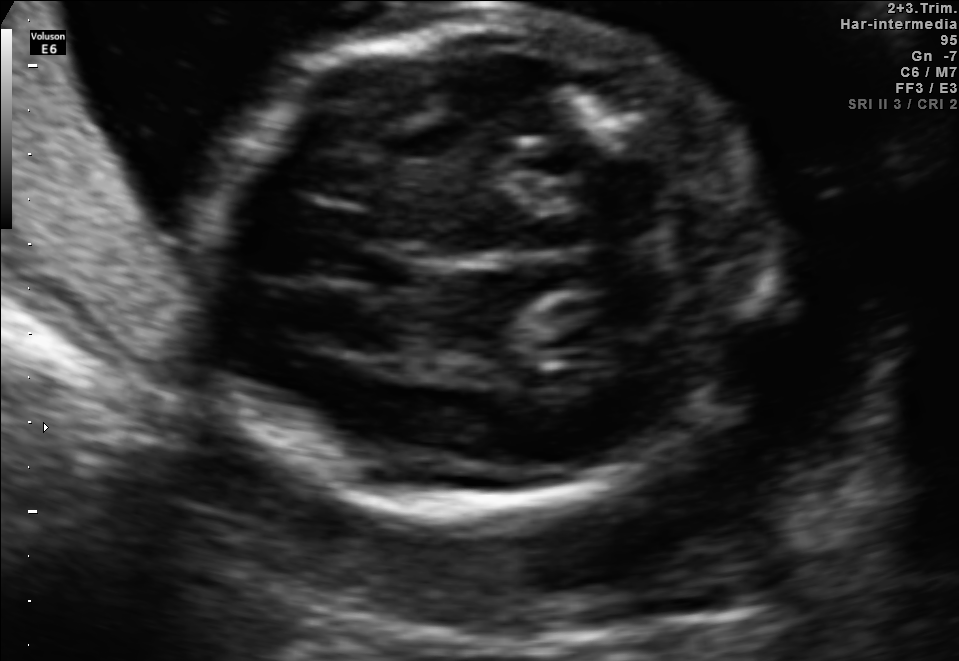
Fetal brain, trans-cerebellum plane. Locate the fetal head.

Head: [198,5,763,508]